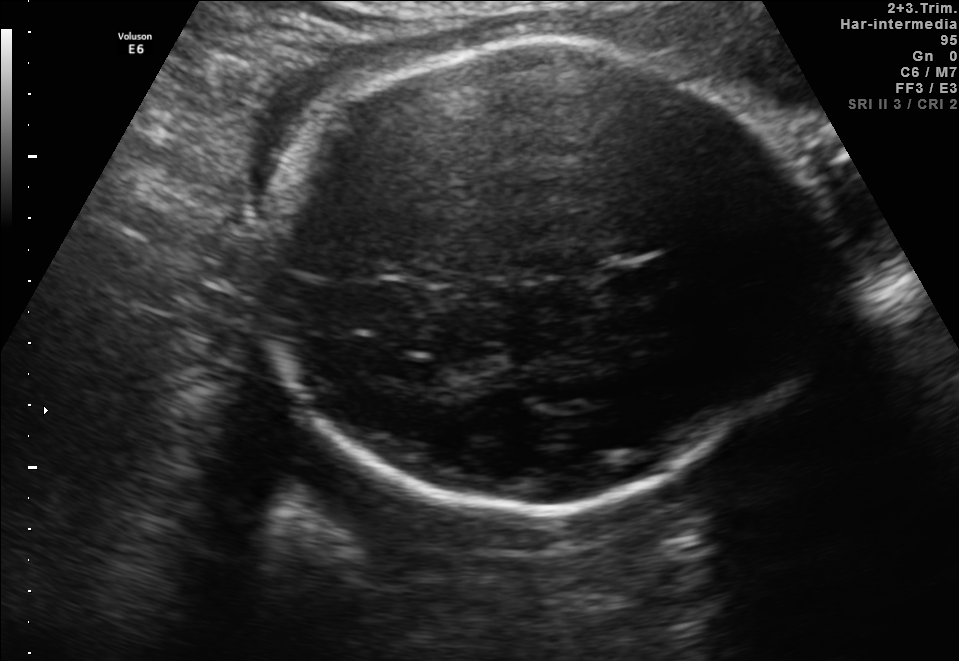
Fetal brain, trans-thalamic plane. Locate the cavum septum pellucidum.

CSP: [607,255,675,300]